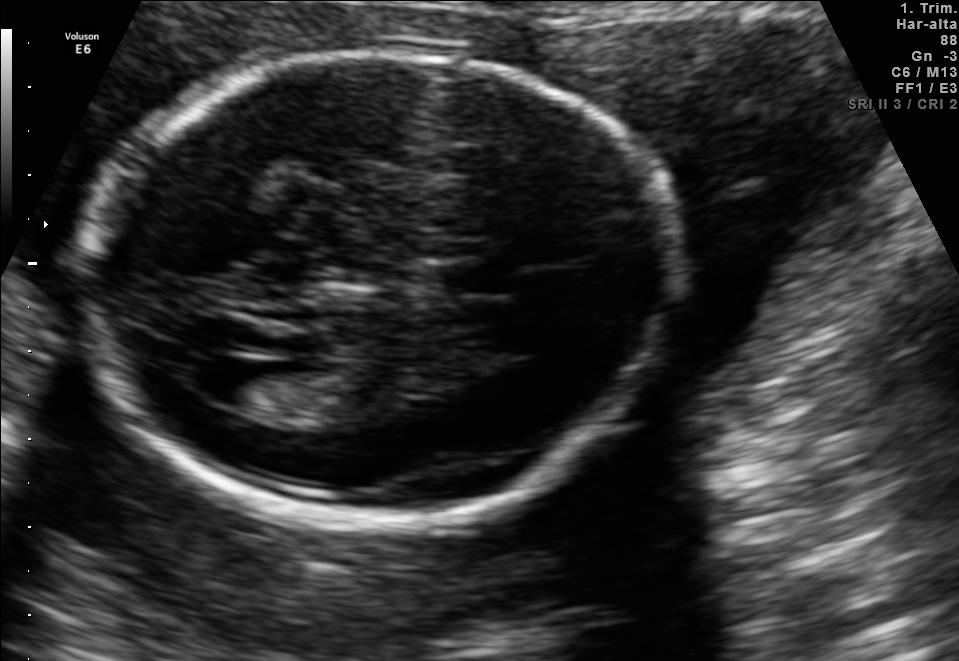
Fetal brain, trans-ventricular plane. Locate the fetal head and, if visible, the cavum septum pellucidum (CSP) and lateral ventricle (LV). Give bounding boxes as [x1,y1,x2,y2].

Head: [67,46,692,527]
CSP: [433,257,526,299]
Lateral ventricle: [178,344,265,412]